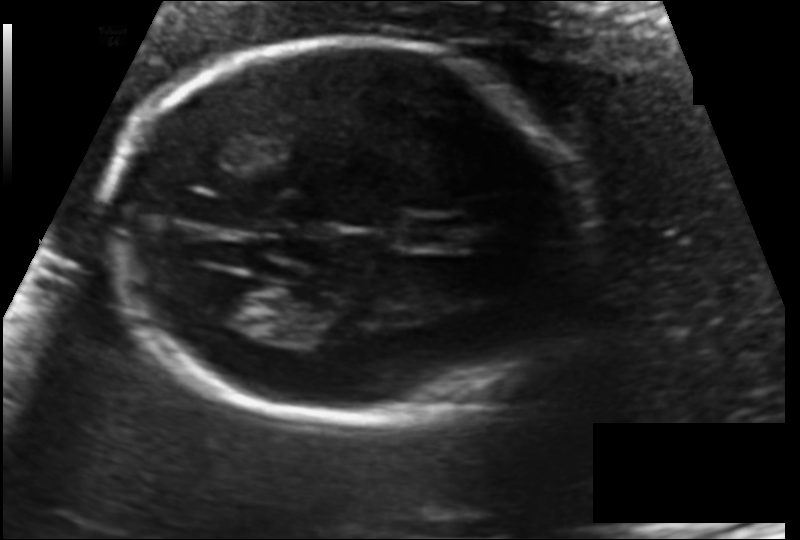
In this fetal head ultrasound, give bounding boxes for the head outline, cavum septum pellucidum (CSP), and lateral ventricle (LV), where visible. Image width: 97.9 mm.

Head: [109,39,577,421]
CSP: [408,218,469,248]
Lateral ventricle: [195,270,282,335]